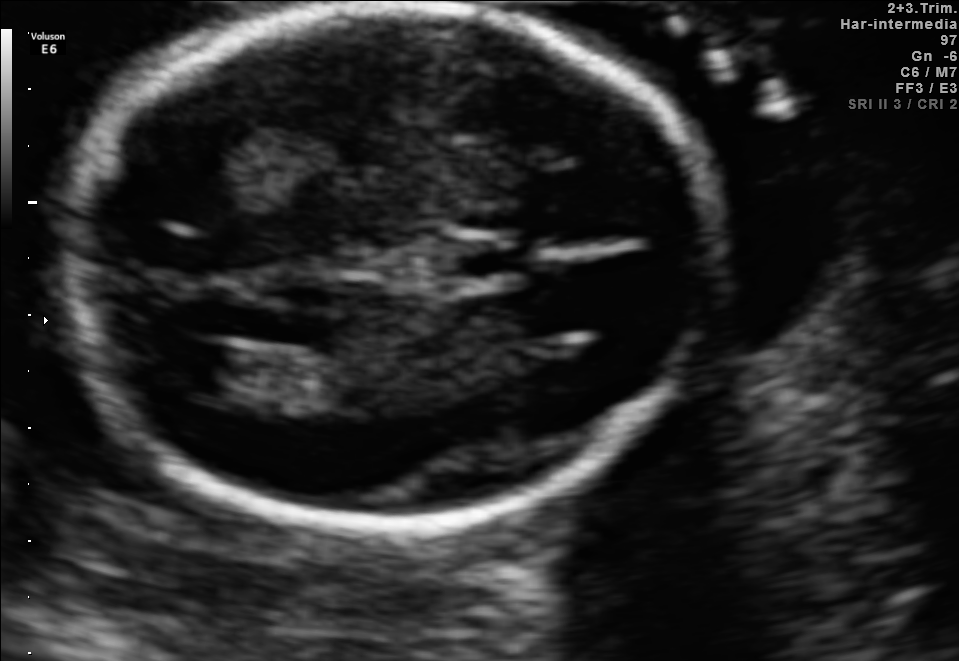
Fetal brain, trans-ventricular plane. Locate the fetal head.

Head: [59,7,718,536]